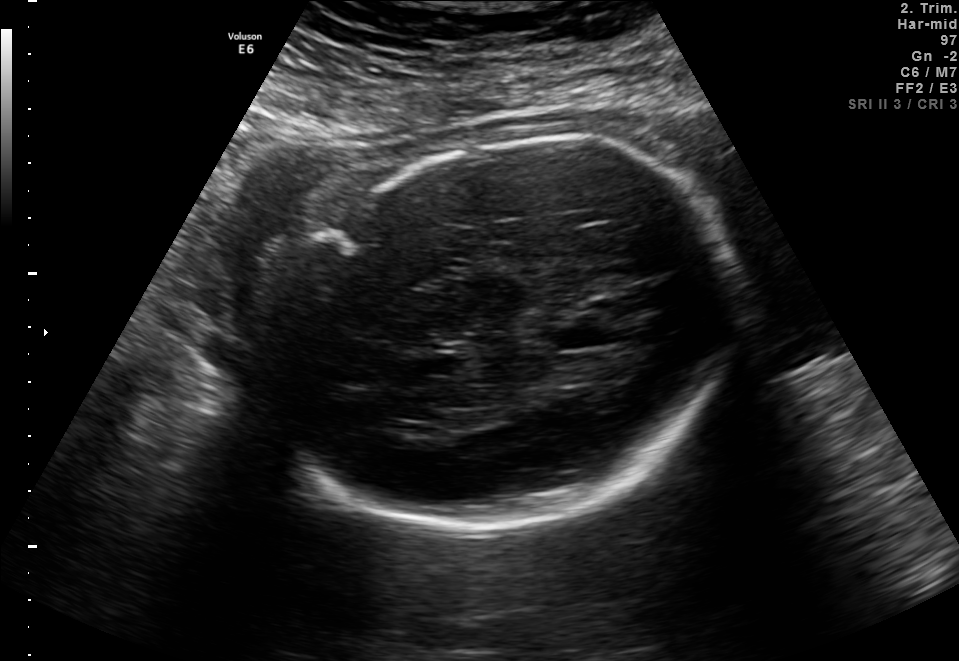
In this fetal brain, trans-thalamic plane, give bounding boxes for the head outline, cavum septum pellucidum (CSP), and lateral ventricle (LV), where visible.

Head: [256,135,745,536]